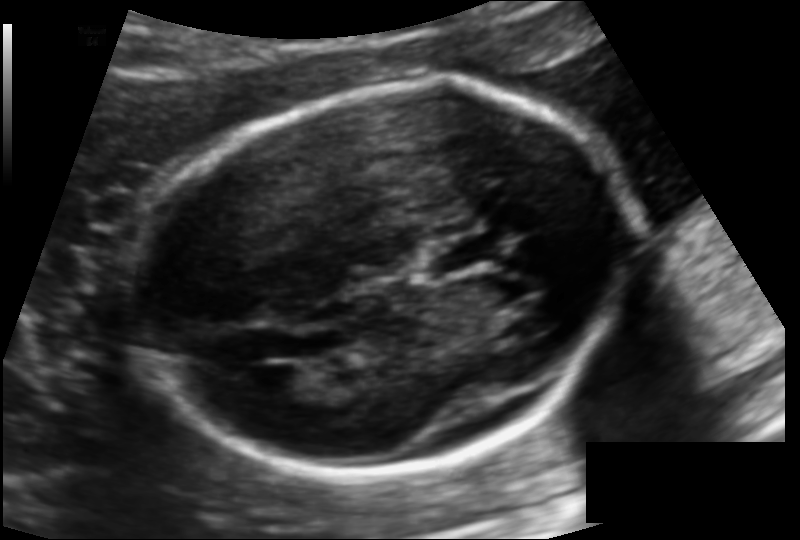
Fetal head ultrasound. Image width: 99.2 mm. Give [x1,y1,x2,y2] bounding boxes for each visible structure among: fetal head, CSP, LV.

Head: [135,89,631,471]
CSP: [416,228,503,284]
Lateral ventricle: [252,365,309,400]